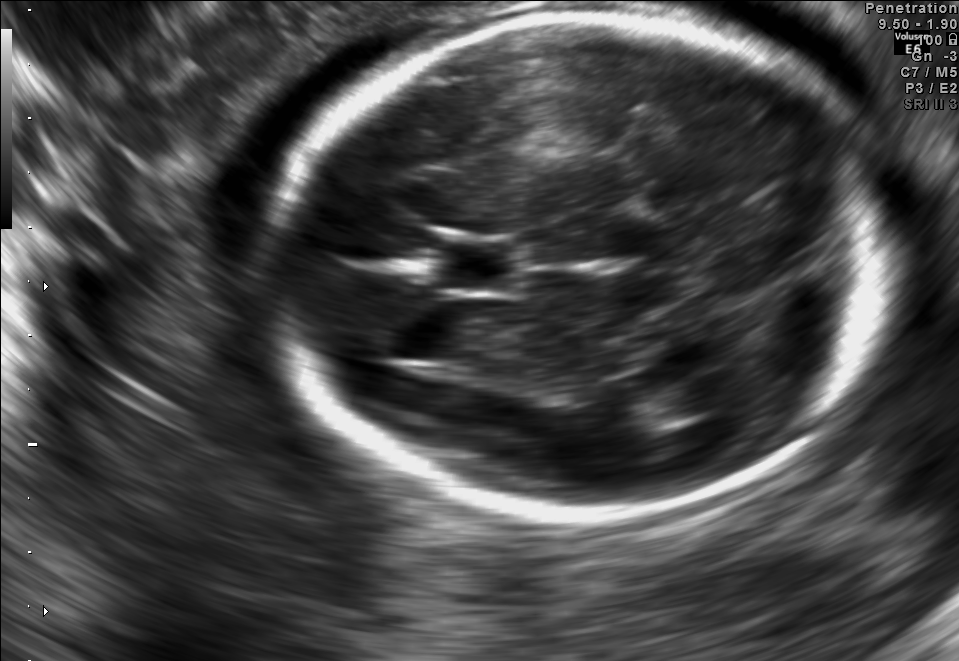
Fetal brain, trans-thalamic plane. Give [x1,y1,x2,y2] bounding boxes for each visible structure among: fetal head, CSP, LV.

Head: [272,12,899,521]
CSP: [440,244,514,287]